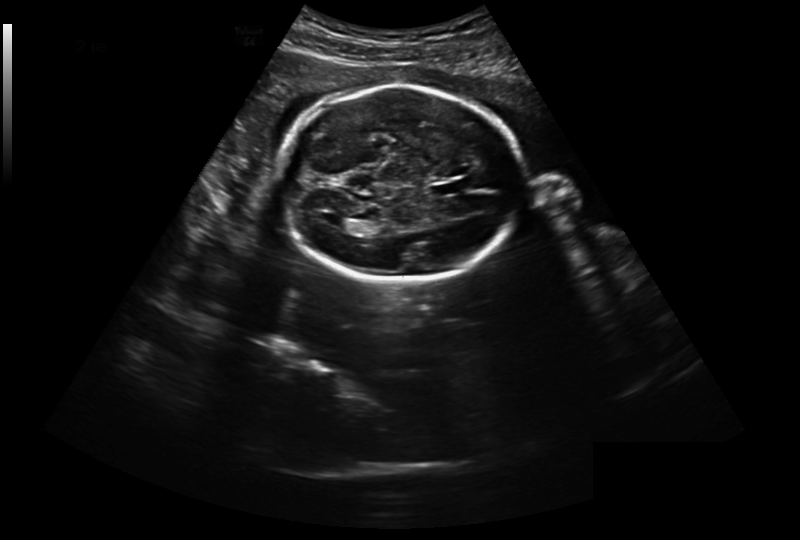
Fetal head ultrasound. Image width: 241.1 mm. Give [x1,y1,x2,y2] bounding boxes for each visible structure among: fetal head, CSP, LV.

Head: [279,86,525,281]
CSP: [431,178,466,198]
Lateral ventricle: [324,212,351,233]